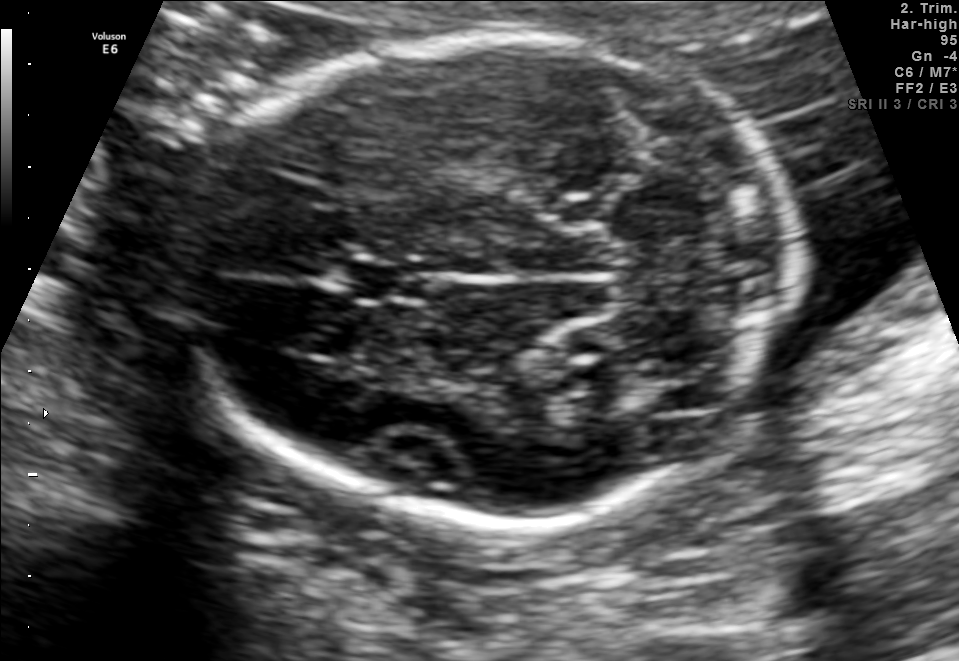
In this fetal brain, trans-cerebellum plane, give the bounding box of the fetal head.

[184,34,799,521]